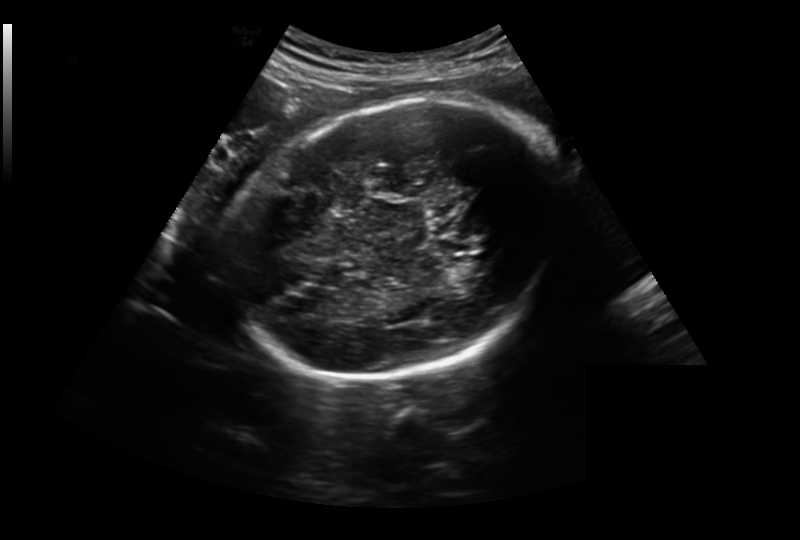
Estimate the fetal head circumference from this 2D ultrasound. Image width: 206.9 mm.

Head circumference: 263.0 mm.